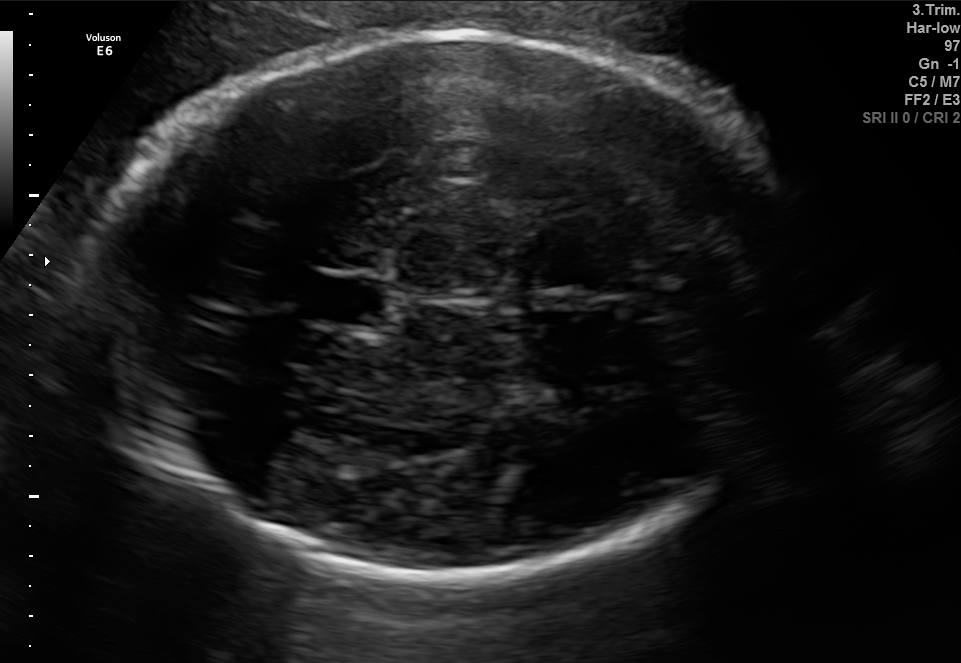
Fetal brain, trans-thalamic plane. Where is the cavum septum pellucidum?

CSP bounding box: [307,275,383,326]